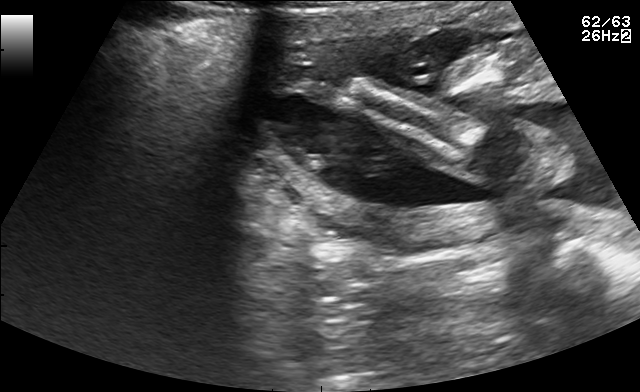
Which standard ultrasound plane is shown: fetal abdomen, fetal brain, fetal femur, fetal thorax, maternal cervix, or other? If it's fetal brain and one of the three standard brain planes (trans-thalamic, trans-cerebellum, trans-ventricular), name which.

Other